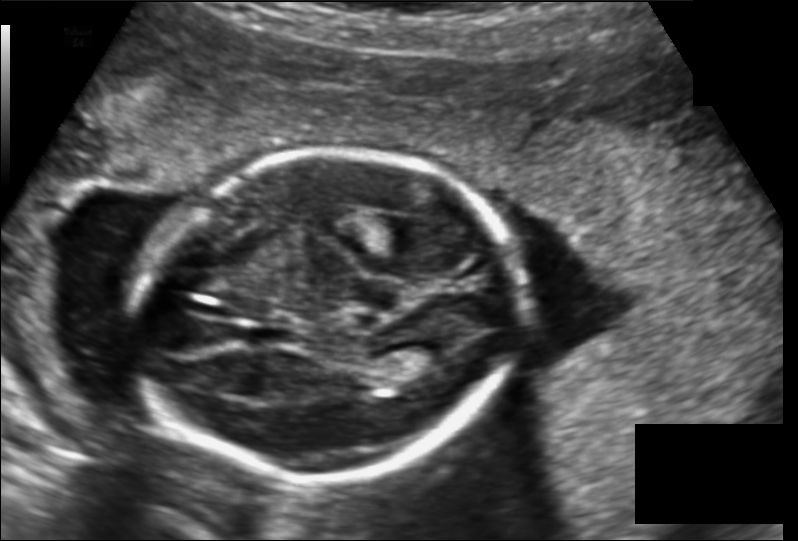
Estimate the fetal head circumference from this 2D ultrasound. Image width: 118.8 mm.

Head circumference: 173.3 mm.